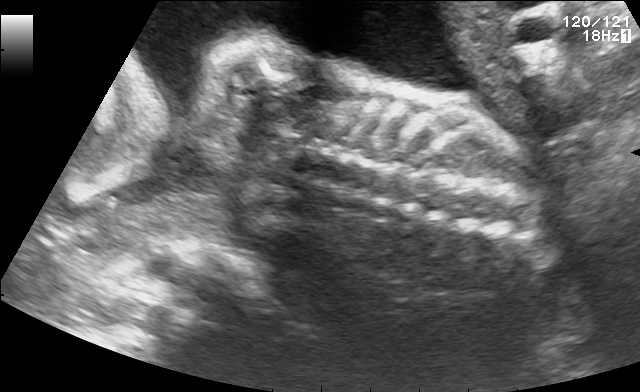
Identify the standard plane in this ultrasound image: fetal abdomen, fetal brain, fetal femur, fetal thorax, maternal cervix, or other. If it's fetal brain and one of the three standard brain planes (trans-thalamic, trans-cerebellum, trans-ventricular), name which.

Other